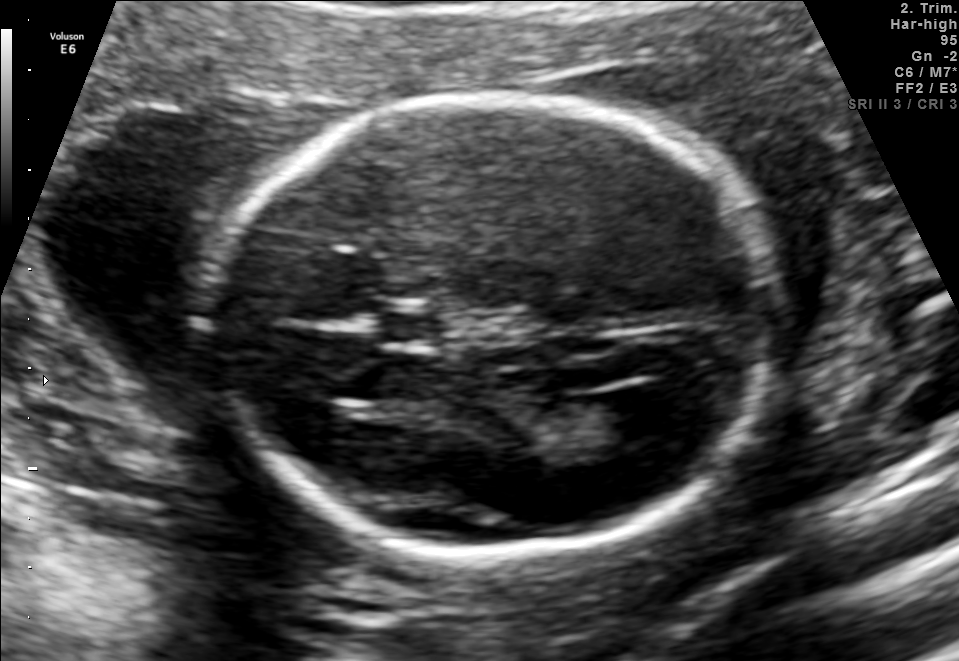
In this fetal brain, trans-ventricular plane, give the bounding box of the fetal head.

[194,87,797,562]